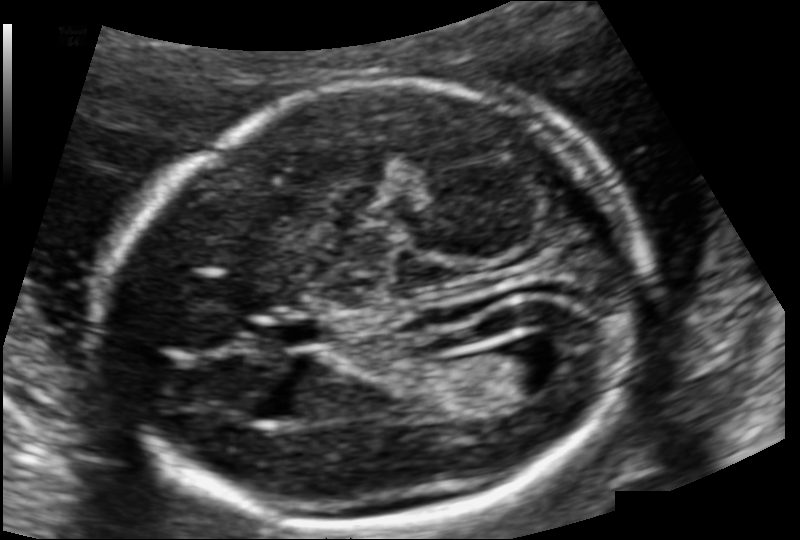
Fetal head ultrasound. Image width: 89.0 mm. Where is the cavum septum pellucidum?

CSP bounding box: [273,316,330,349]